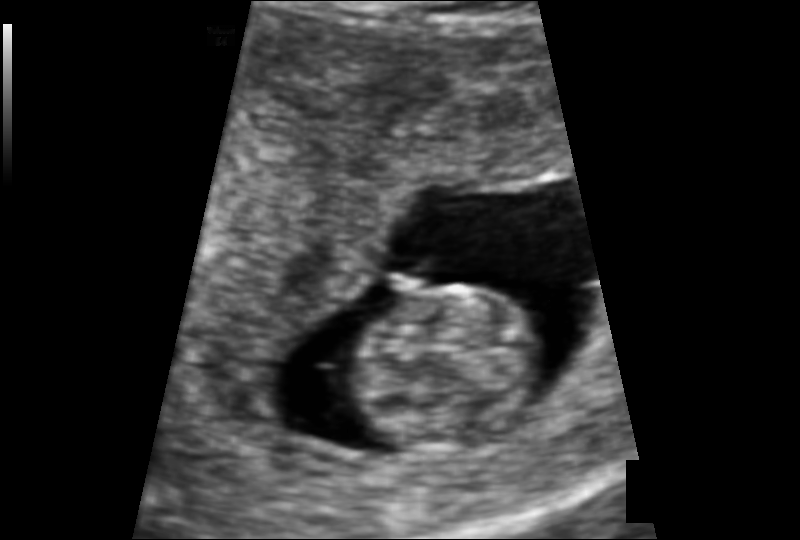
Fetal head ultrasound. Image width: 87.5 mm. Where is the fetal head?

Head bounding box: [355,285,546,453]